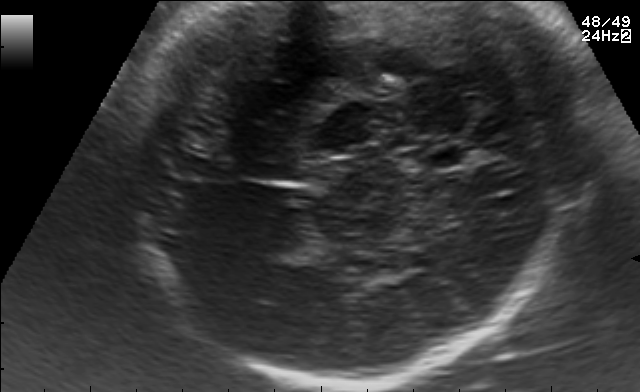
In this fetal brain, trans-thalamic plane, give the bounding box of the cavum septum pellucidum.

[414,143,461,171]